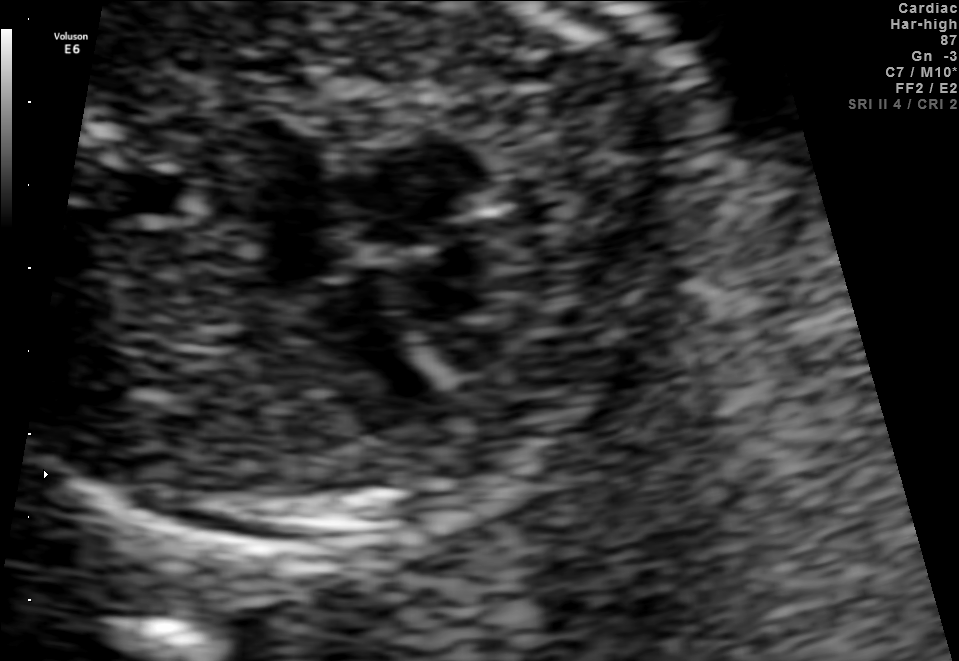
Which standard ultrasound plane is shown: fetal abdomen, fetal brain, fetal femur, fetal thorax, maternal cervix, or other? If it's fetal brain and one of the three standard brain planes (trans-thalamic, trans-cerebellum, trans-ventricular), name which.

Fetal thorax